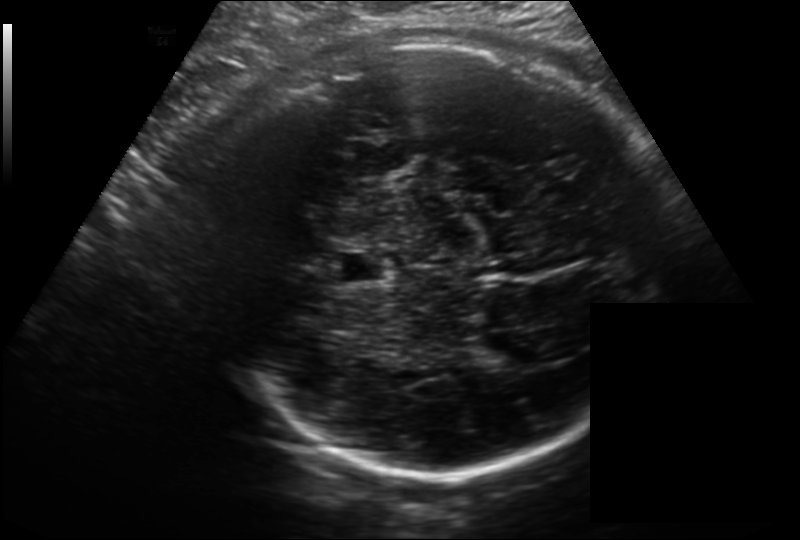
Fetal head ultrasound. Image width: 171.5 mm. Where is the fetal head?

Head bounding box: [210,38,668,473]